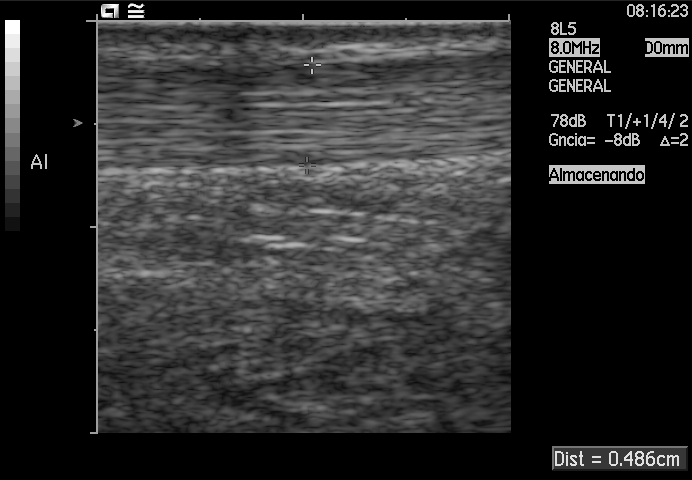
Which standard ultrasound plane is shown: fetal abdomen, fetal brain, fetal femur, fetal thorax, maternal cervix, or other? If it's fetal brain and one of the three standard brain planes (trans-thalamic, trans-cerebellum, trans-ventricular), name which.

Other